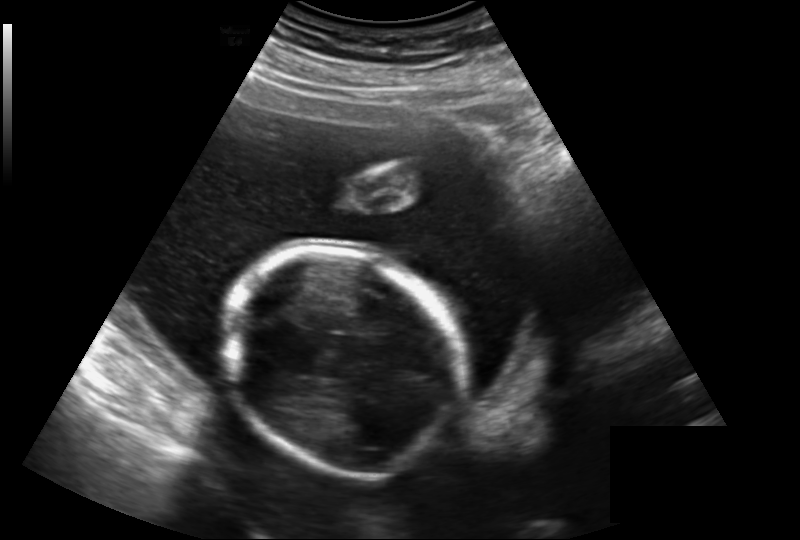
Fetal head ultrasound. Image width: 175.3 mm. Locate the fetal head.

Head: [222,251,466,474]